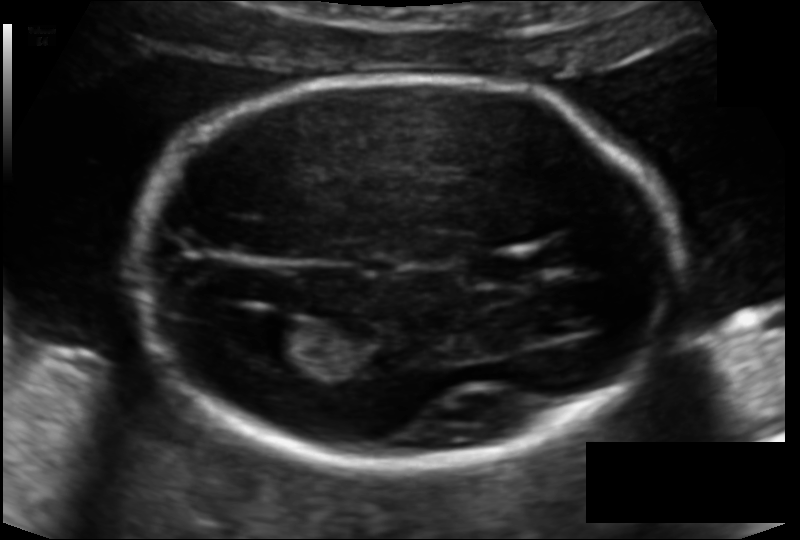
Fetal head ultrasound. Image width: 95.2 mm. Where is the cavum septum pellucidum?

CSP bounding box: [466,246,547,290]